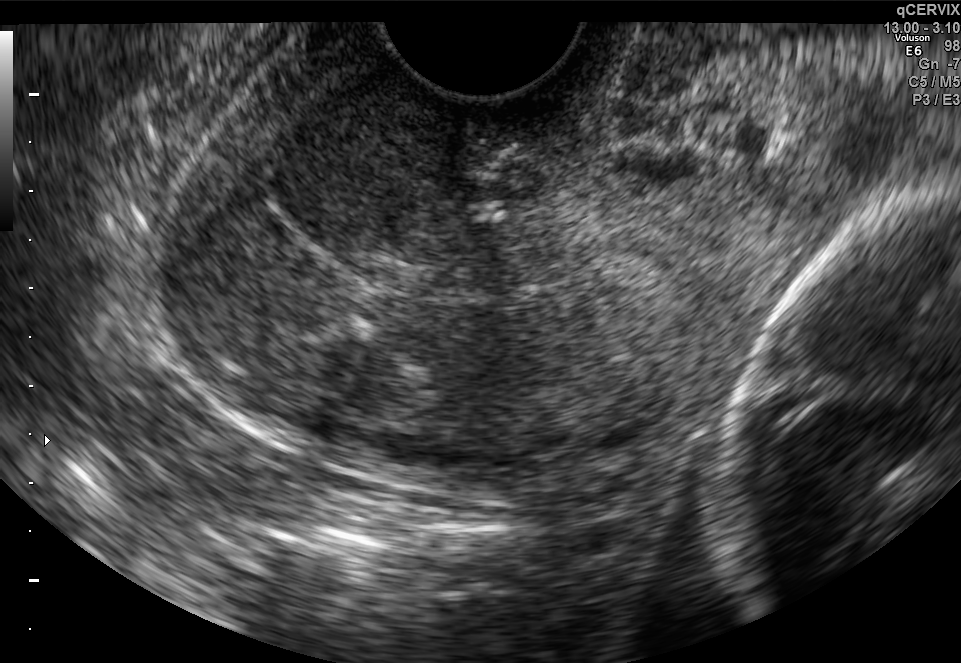
Identify the standard plane in this ultrasound image: fetal abdomen, fetal brain, fetal femur, fetal thorax, maternal cervix, or other. If it's fetal brain and one of the three standard brain planes (trans-thalamic, trans-cerebellum, trans-ventricular), name which.

Maternal cervix